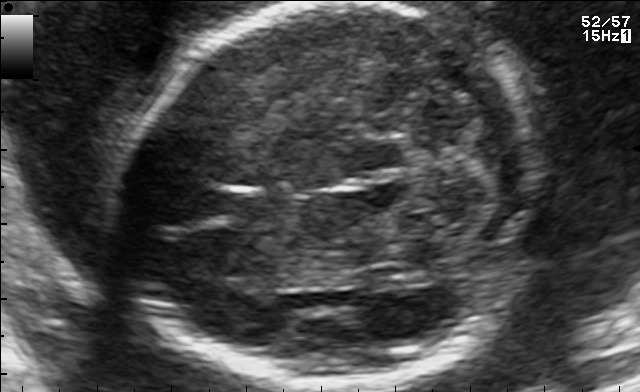
Fetal brain, trans-cerebellum plane. Locate the fetal head and, if visible, the cavum septum pellucidum (CSP) and lateral ventricle (LV). Give bounding boxes as [x1,y1,x2,y2].

Head: [126,2,545,391]